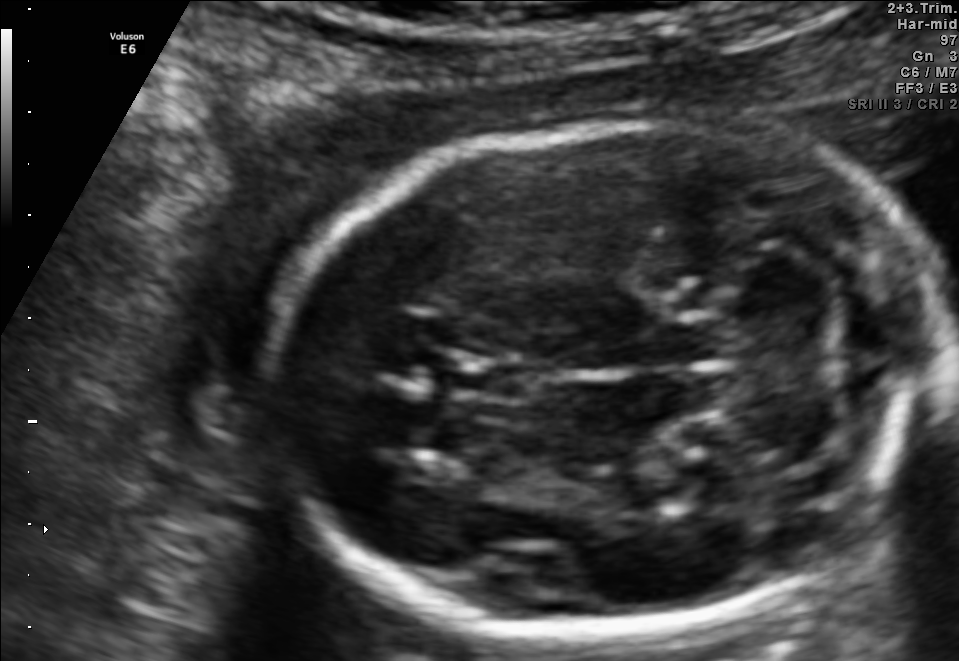
In this fetal brain, trans-cerebellum plane, give bounding boxes for the head outline, cavum septum pellucidum (CSP), and lateral ventricle (LV), where visible.

Head: [273,117,946,642]
CSP: [449,358,543,400]